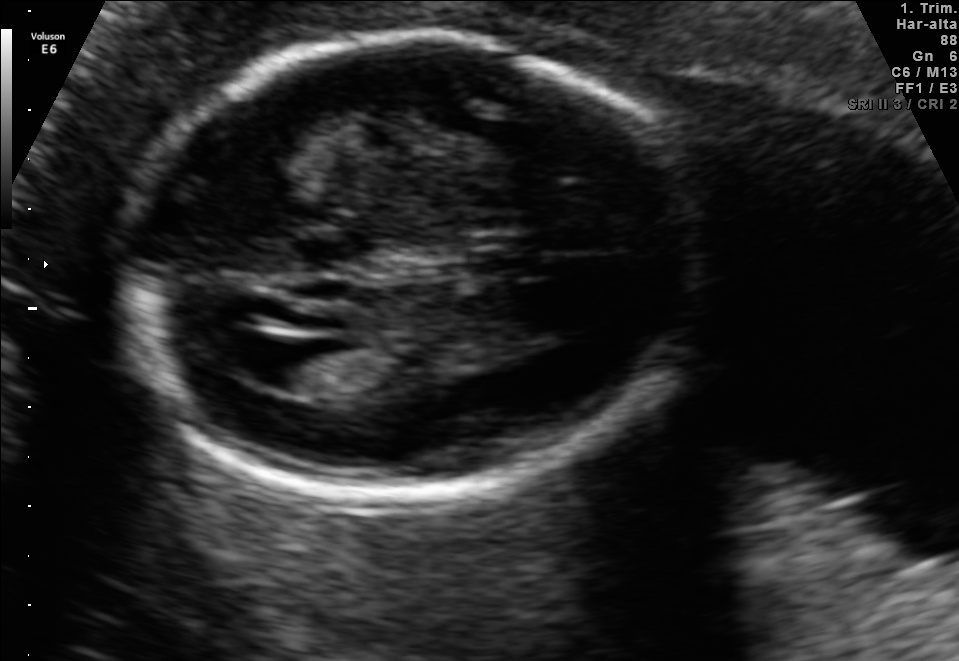
Fetal brain, trans-ventricular plane. Give [x1,y1,x2,y2] bounding boxes for each visible structure among: fetal head, CSP, LV.

Head: [104,29,725,514]
CSP: [474,246,547,280]
Lateral ventricle: [228,327,322,393]